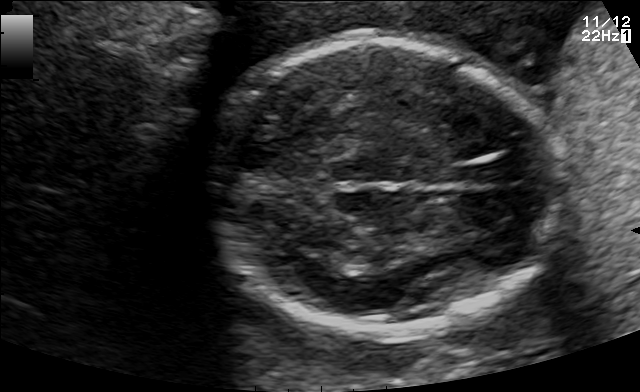
Fetal brain, trans-thalamic plane. Locate the fetal head and, if visible, the cavum septum pellucidum (CSP) and lateral ventricle (LV). Give bounding boxes as [x1,y1,x2,y2].

Head: [212,38,568,337]